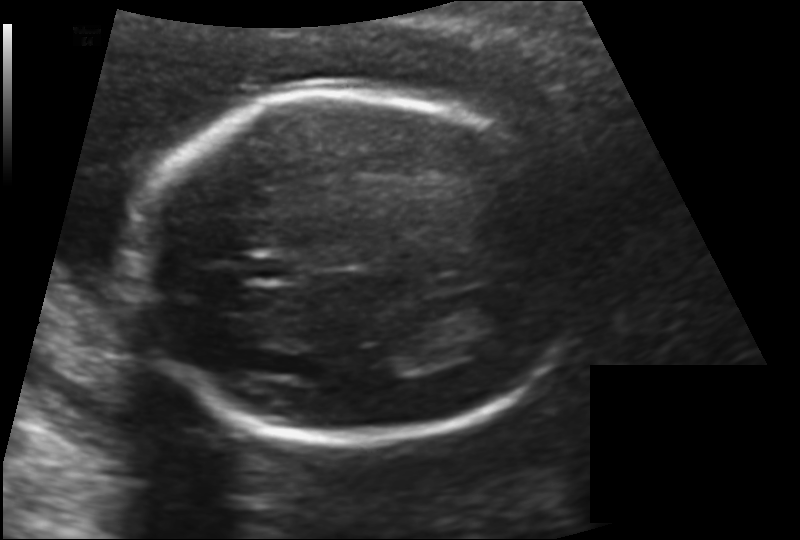
Fetal head ultrasound. Image width: 113.8 mm. Locate the fetal head.

Head: [133,92,588,440]